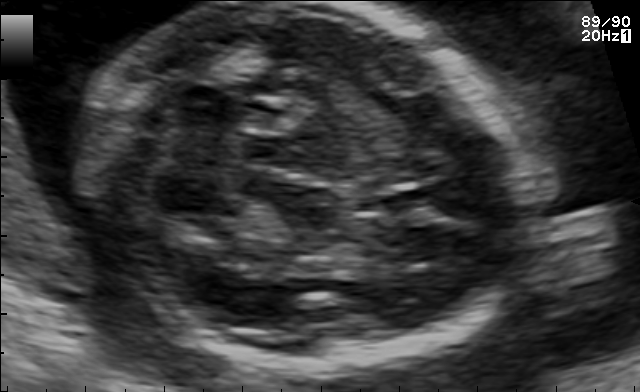
Fetal brain, trans-cerebellum plane. Locate the fetal head.

Head: [89,1,519,369]